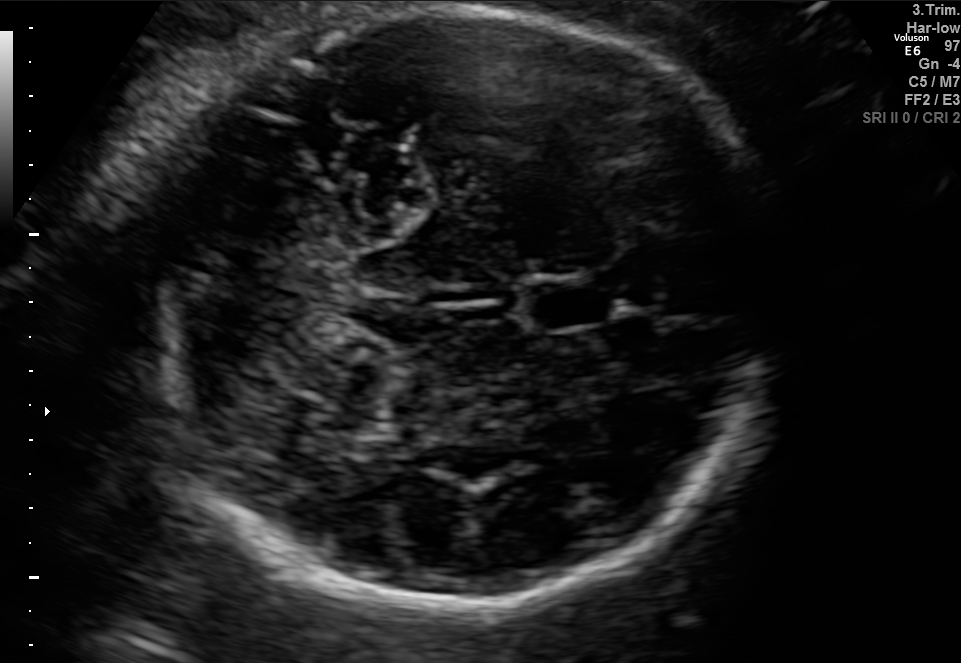
Fetal brain, trans-cerebellum plane. Give [x1,y1,x2,y2] bounding boxes for each visible structure among: fetal head, CSP, LV.

Head: [141,8,766,605]
CSP: [523,276,612,334]